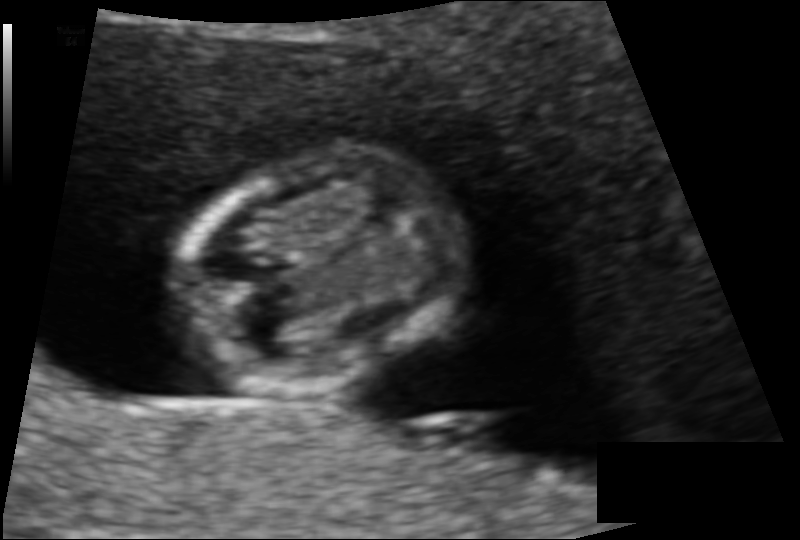
Fetal head ultrasound. Image width: 68.5 mm. Locate the fetal head.

Head: [172,151,468,399]